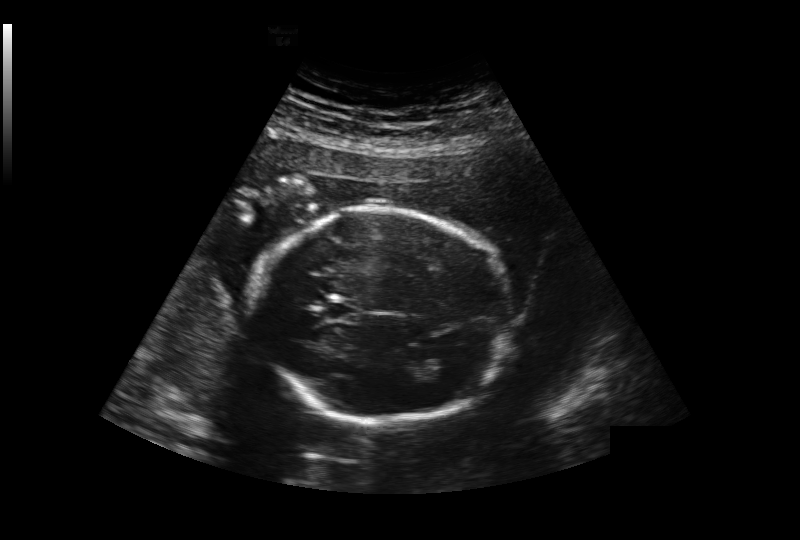
Fetal head ultrasound. Image width: 191.2 mm. Where is the fetal head?

Head bounding box: [252,208,511,421]